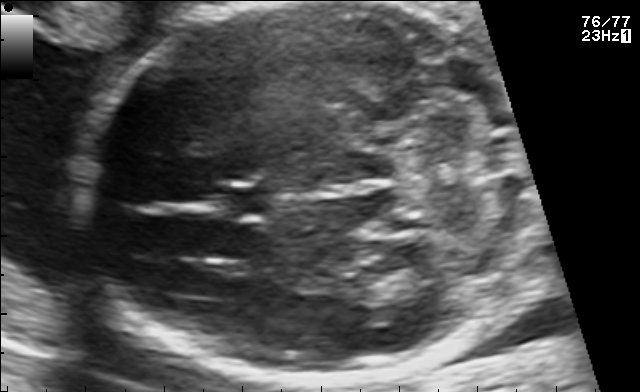
Fetal brain, trans-cerebellum plane. Locate the fetal head.

Head: [80,3,527,382]